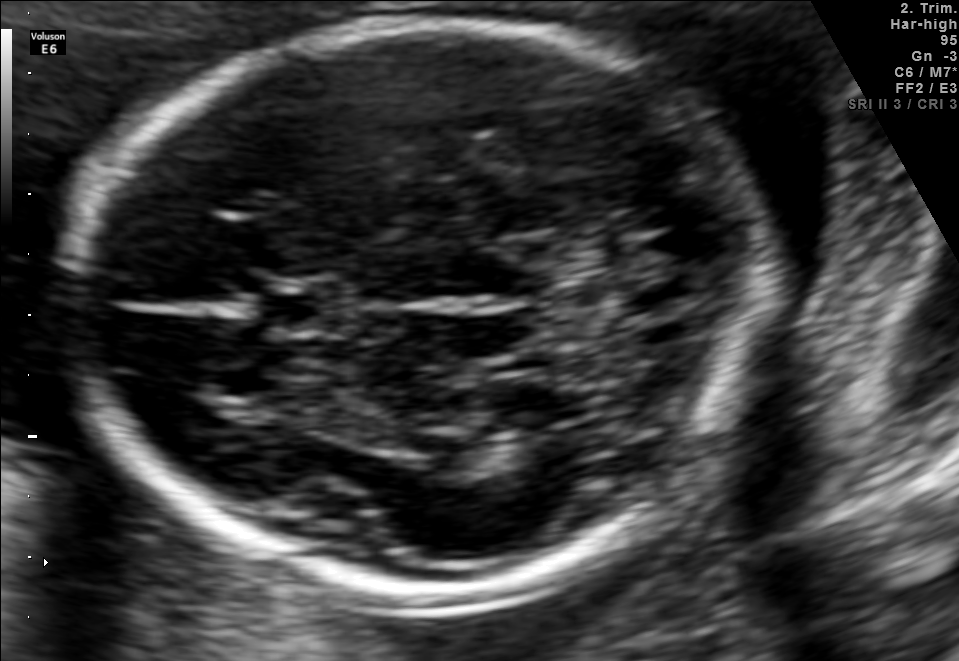
Which standard ultrasound plane is shown: fetal abdomen, fetal brain, fetal femur, fetal thorax, maternal cervix, or other? If it's fetal brain and one of the three standard brain planes (trans-thalamic, trans-cerebellum, trans-ventricular), name which.

Fetal brain (trans-thalamic plane)